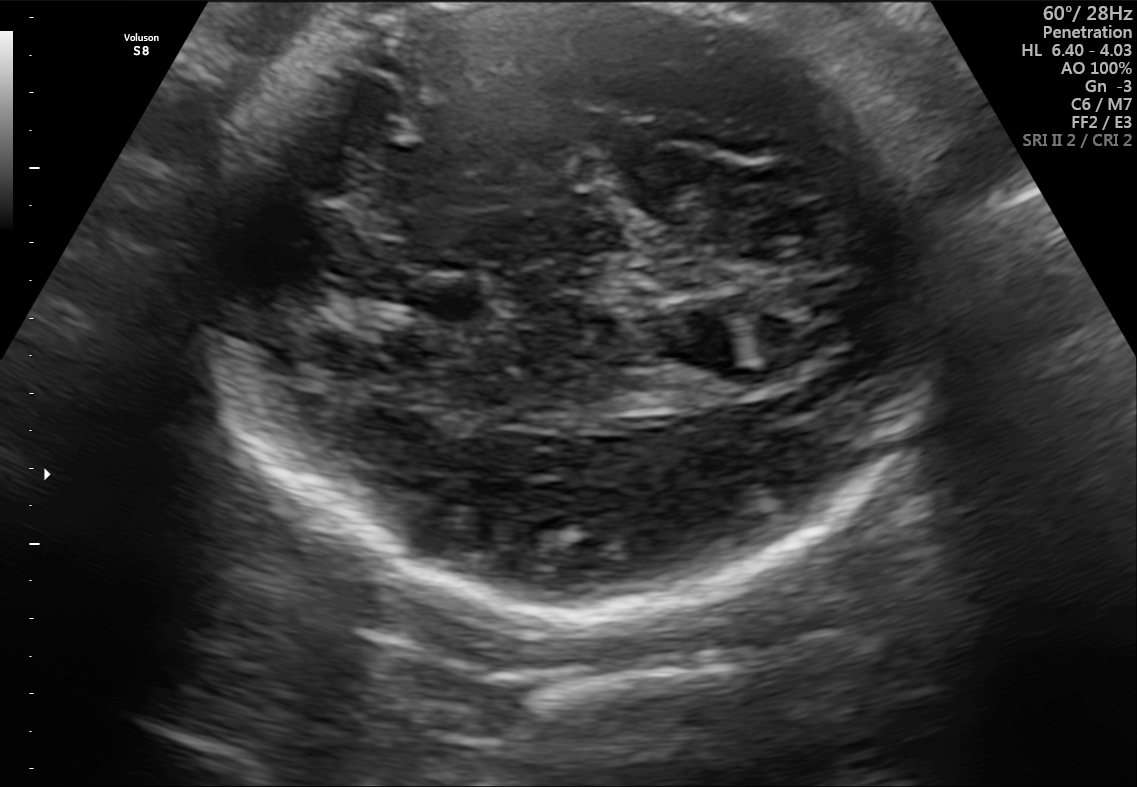
Fetal brain, trans-thalamic plane. Locate the fetal head.

Head: [209,5,938,620]